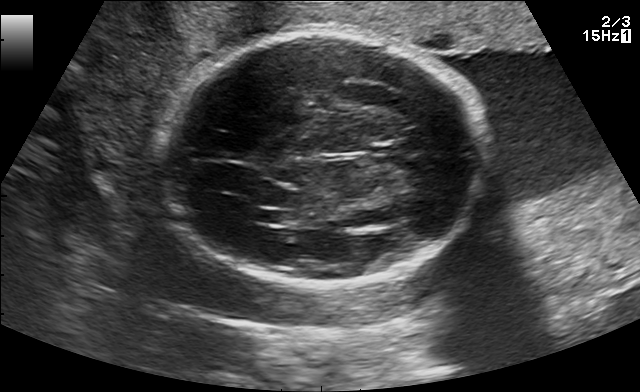
Fetal brain, trans-thalamic plane. Locate the fetal head and, if visible, the cavum septum pellucidum (CSP) and lateral ventricle (LV). Give bounding boxes as [x1,y1,x2,y2].

Head: [160,34,484,285]
Lateral ventricle: [256,209,295,225]